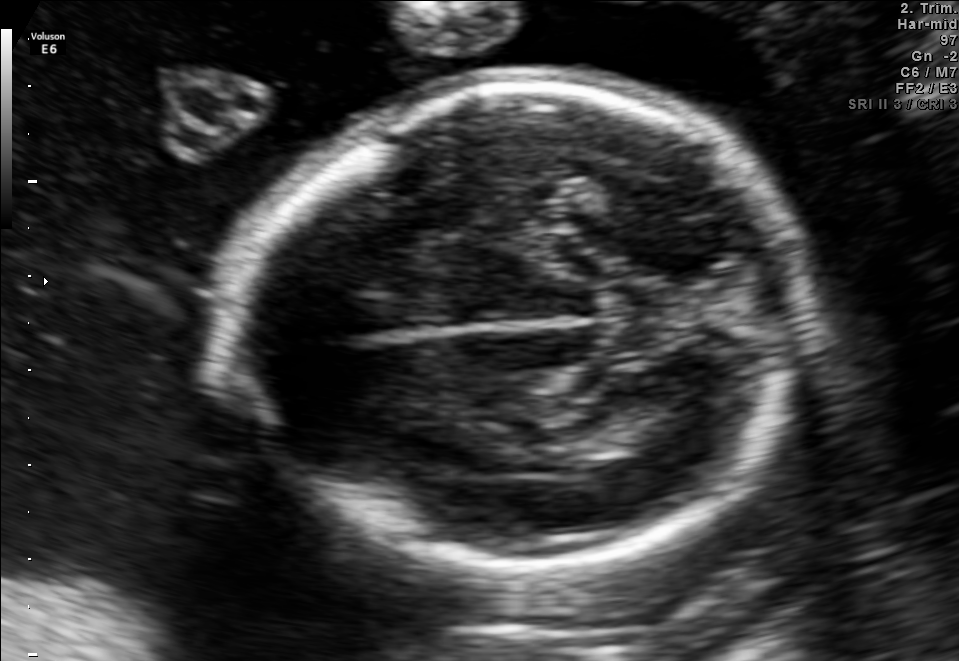
Fetal brain, trans-thalamic plane. Where is the fetal head?

Head bounding box: [239,81,816,570]